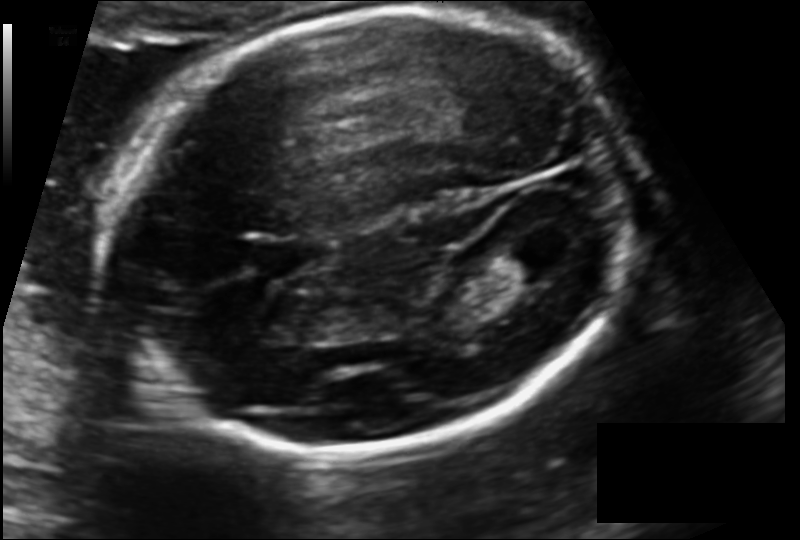
In this fetal head ultrasound, give bounding boxes for the head outline, cavum septum pellucidum (CSP), and lateral ventricle (LV), where visible. Image width: 105.5 mm.

Head: [111,9,637,453]
CSP: [254,231,333,280]
Lateral ventricle: [497,221,579,292]